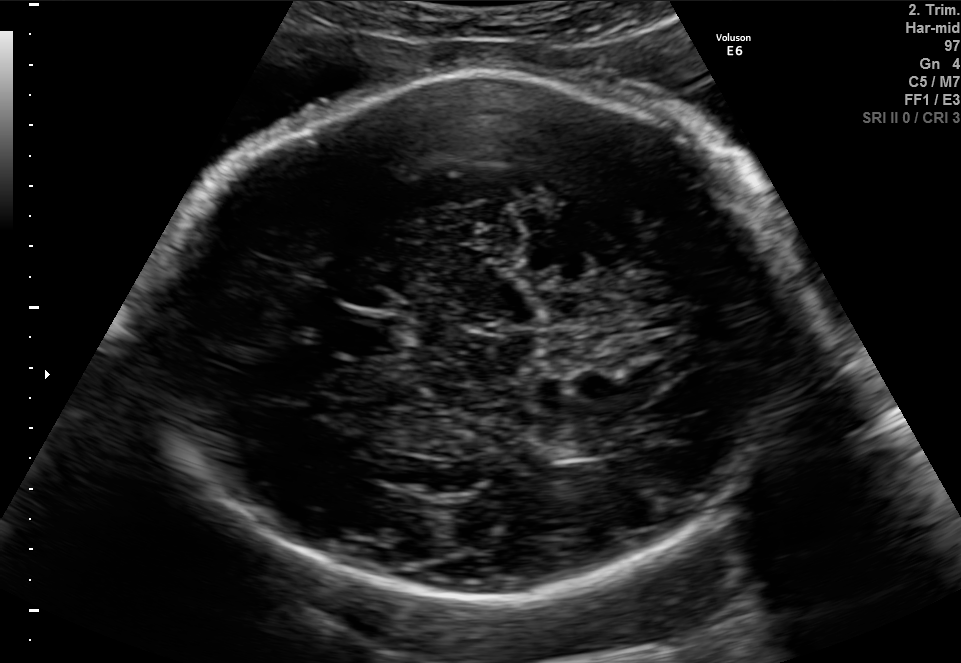
Fetal brain, trans-thalamic plane. Give [x1,y1,x2,y2] bounding boxes for each visible structure among: fetal head, CSP, LV.

Head: [153,71,814,594]
CSP: [341,314,397,355]
Lateral ventricle: [551,434,606,461]